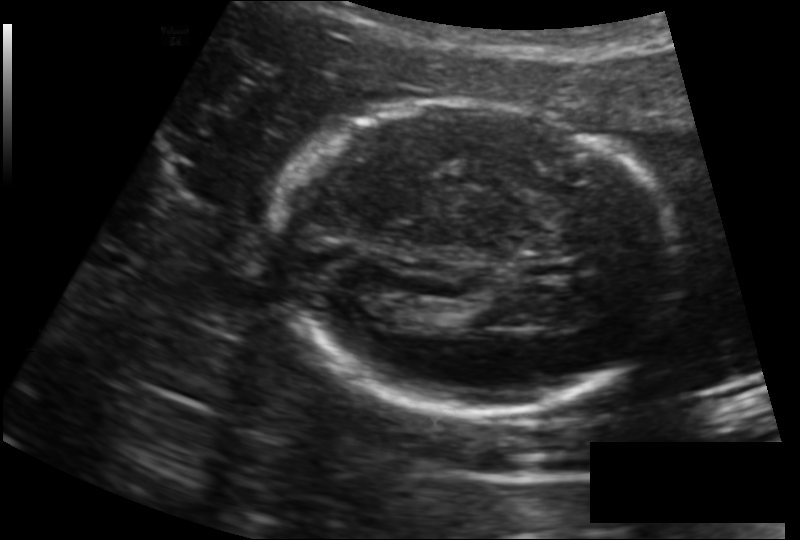
In this fetal head ultrasound, give bounding boxes for the head outline, cavum septum pellucidum (CSP), and lateral ventricle (LV), where visible. Image width: 125.2 mm.

Head: [275,105,673,413]